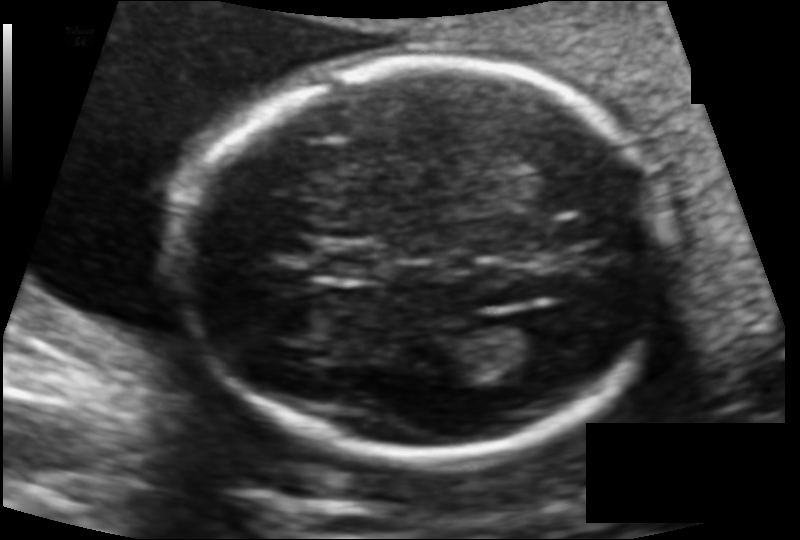
Estimate the fetal head circumference from this 2D ultrasound. Image width: 91.4 mm.

Head circumference: 164.4 mm.